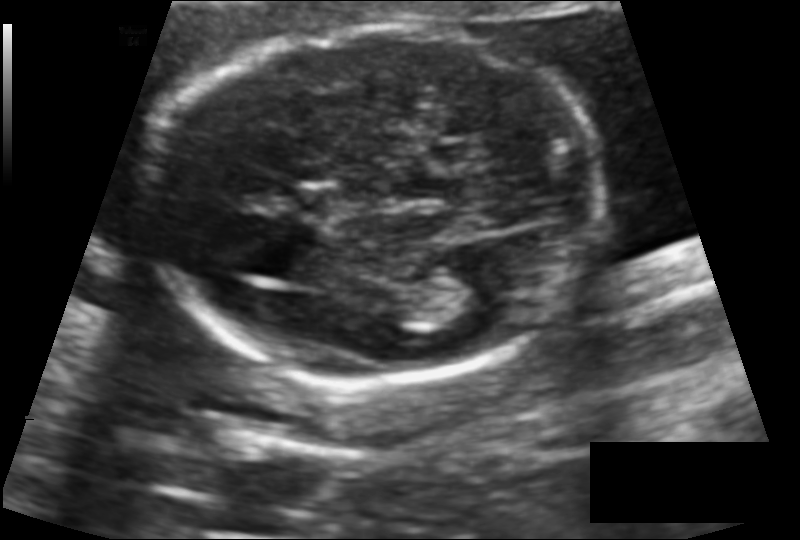
In this fetal head ultrasound, give the bounding box of the fetal head. Image width: 94.4 mm.

[146,27,604,381]